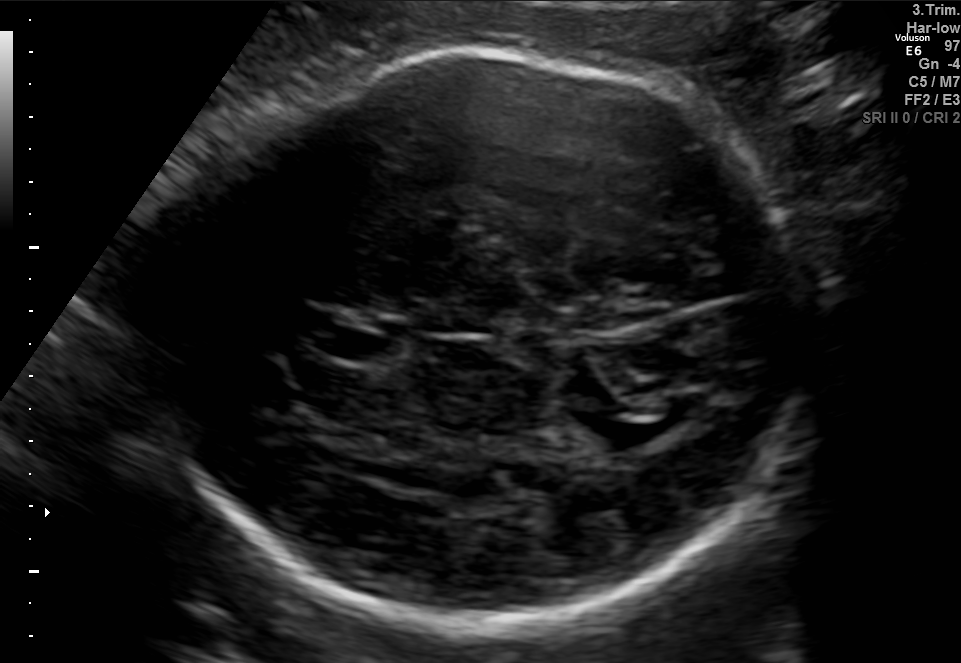
This is a 2D ultrasound frame. Does it show fetal abdomen, fetal brain, fetal femur, fetal thorax, maternal cervix, or other? If it's fetal brain and one of the three standard brain planes (trans-thalamic, trans-cerebellum, trans-ventricular), name which.

Fetal brain (trans-thalamic plane)